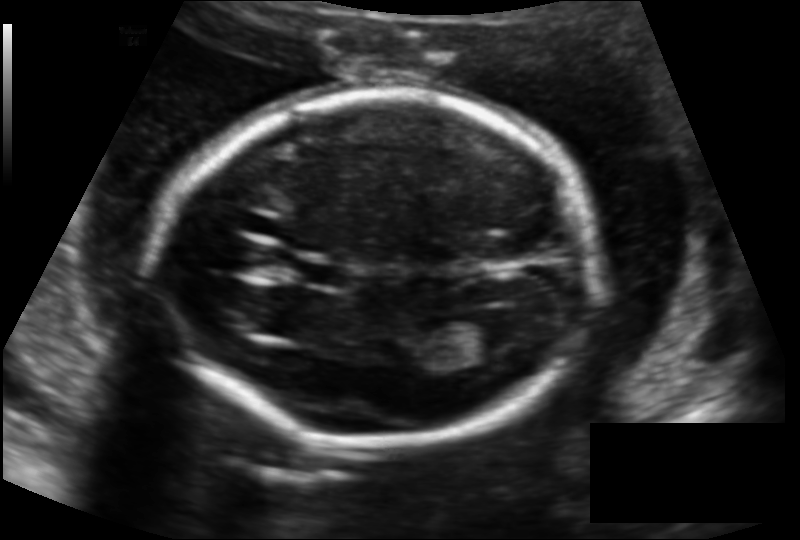
From this fetal ultrasound, estimate the head circumference (image width 108.6 mm).

Head circumference: 172.4 mm.